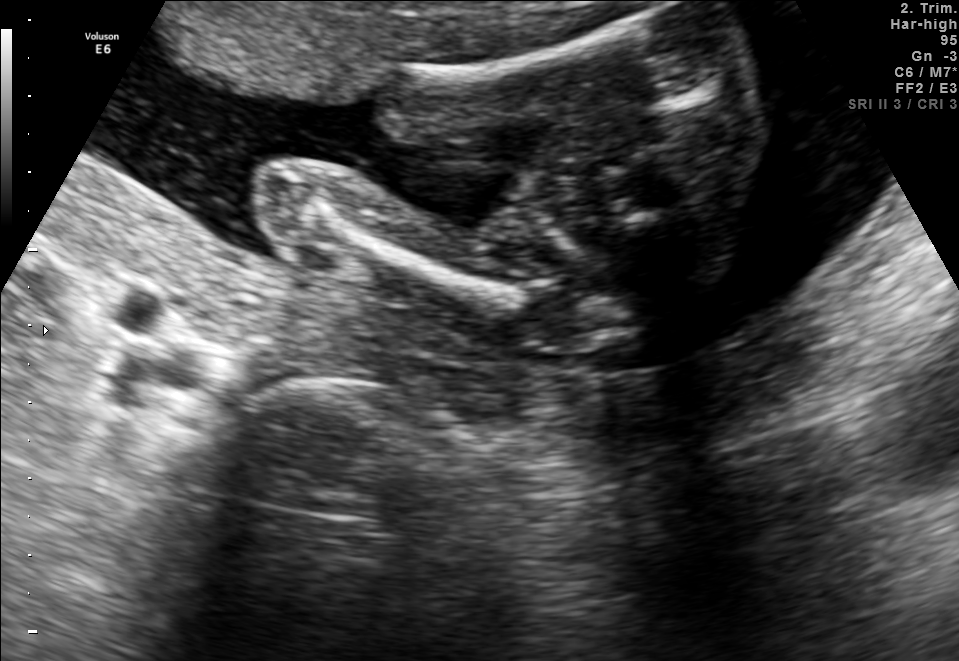
Identify the standard plane in this ultrasound image: fetal abdomen, fetal brain, fetal femur, fetal thorax, maternal cervix, or other. If it's fetal brain and one of the three standard brain planes (trans-thalamic, trans-cerebellum, trans-ventricular), name which.

Other